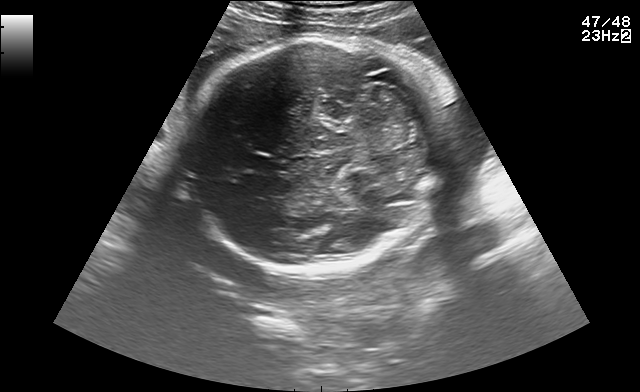
Which standard ultrasound plane is shown: fetal abdomen, fetal brain, fetal femur, fetal thorax, maternal cervix, or other? If it's fetal brain and one of the three standard brain planes (trans-thalamic, trans-cerebellum, trans-ventricular), name which.

Fetal brain (trans-cerebellum plane)